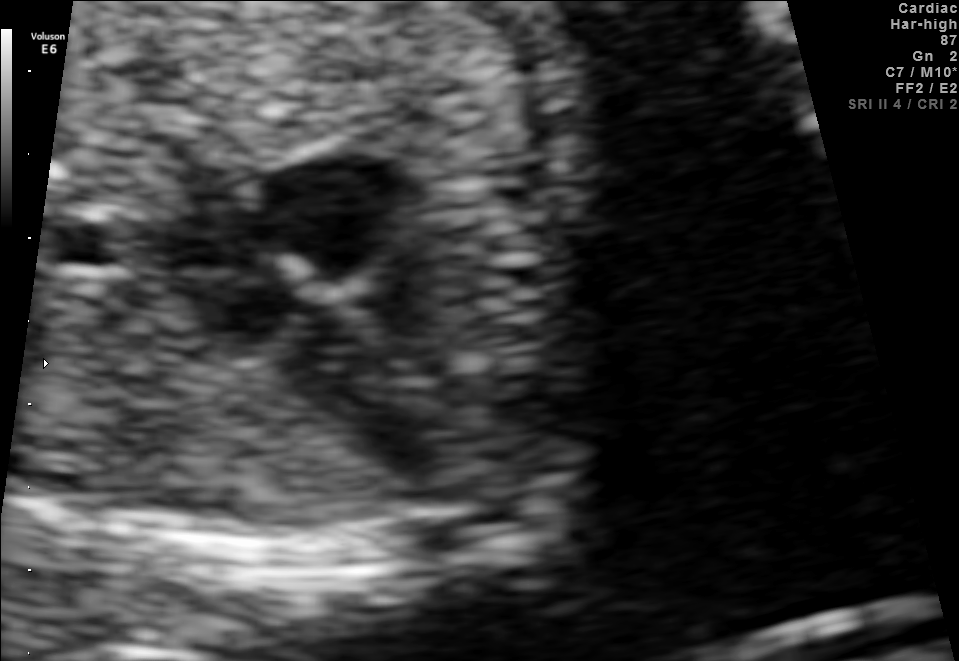
This is a 2D ultrasound frame. Does it show fetal abdomen, fetal brain, fetal femur, fetal thorax, maternal cervix, or other? If it's fetal brain and one of the three standard brain planes (trans-thalamic, trans-cerebellum, trans-ventricular), name which.

Fetal thorax